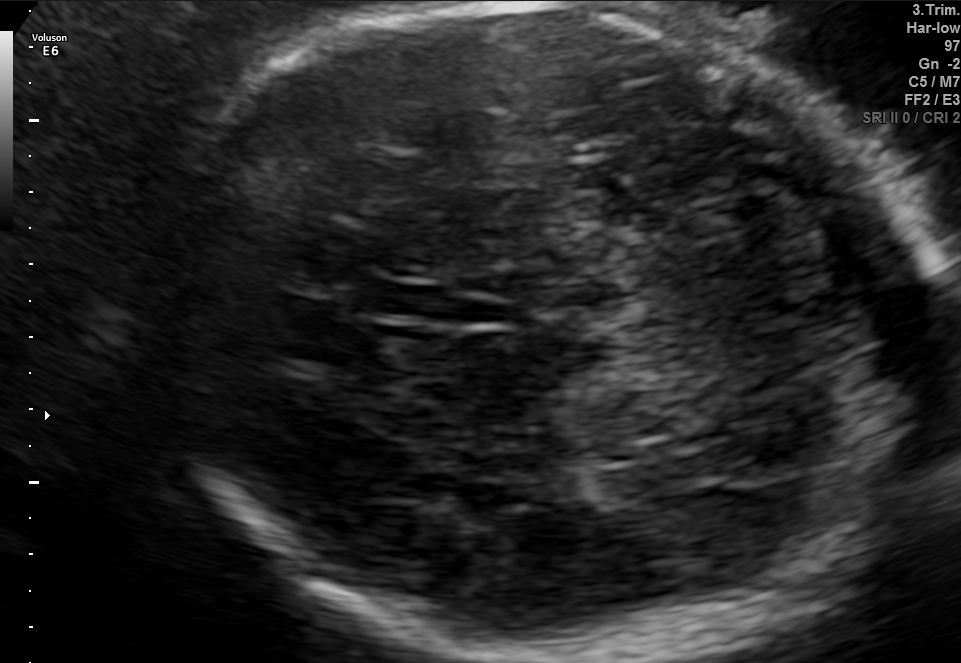
Fetal brain, trans-thalamic plane. Locate the cavum septum pellucidum.

CSP: [357,279,450,320]